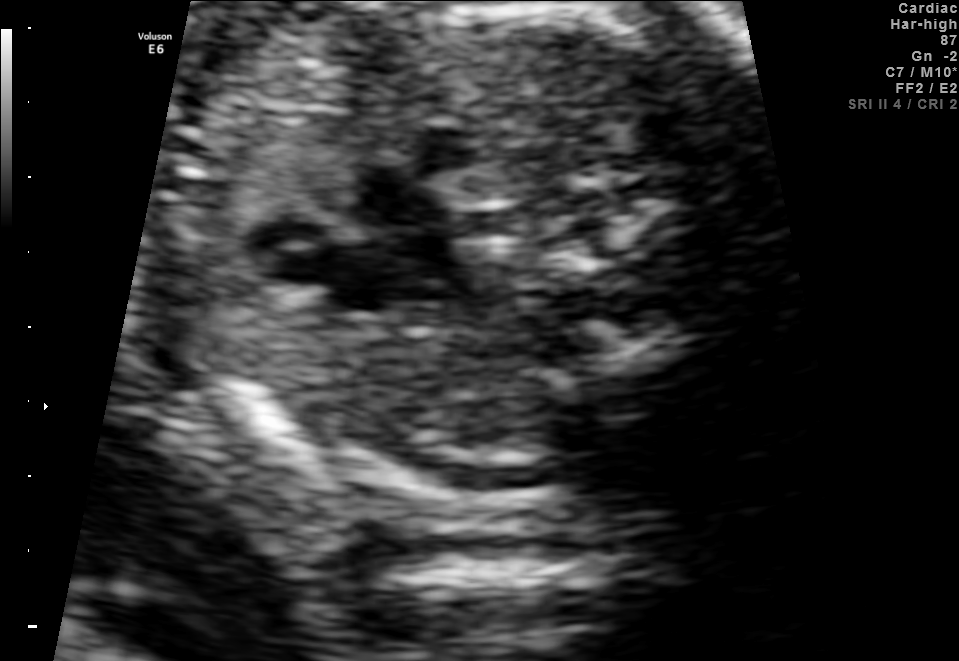
Which standard ultrasound plane is shown: fetal abdomen, fetal brain, fetal femur, fetal thorax, maternal cervix, or other? If it's fetal brain and one of the three standard brain planes (trans-thalamic, trans-cerebellum, trans-ventricular), name which.

Other